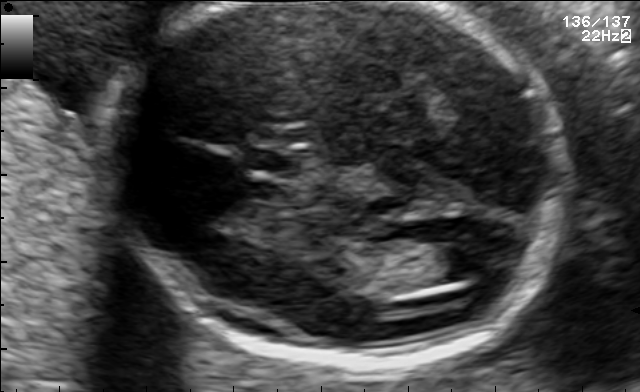
Fetal brain, trans-ventricular plane. Locate the fetal head.

Head: [97,2,575,368]